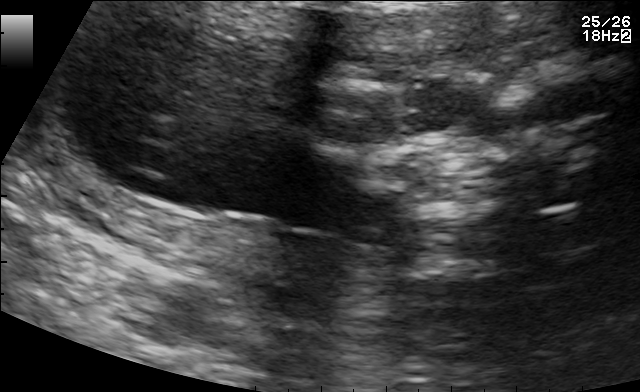
This is a 2D ultrasound frame. Does it show fetal abdomen, fetal brain, fetal femur, fetal thorax, maternal cervix, or other? If it's fetal brain and one of the three standard brain planes (trans-thalamic, trans-cerebellum, trans-ventricular), name which.

Other